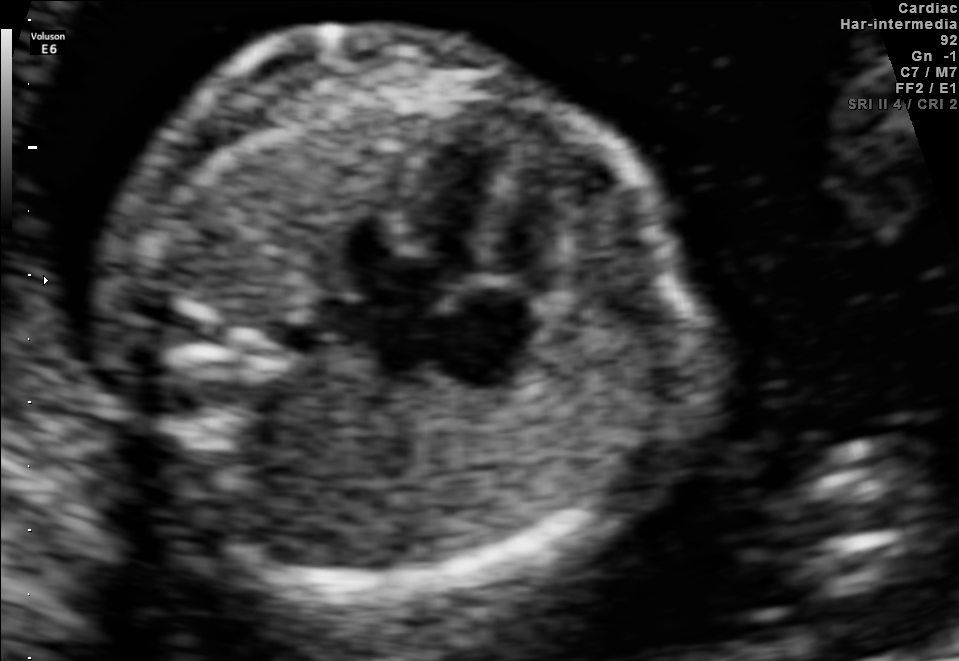
Identify the standard plane in this ultrasound image: fetal abdomen, fetal brain, fetal femur, fetal thorax, maternal cervix, or other. If it's fetal brain and one of the three standard brain planes (trans-thalamic, trans-cerebellum, trans-ventricular), name which.

Fetal thorax